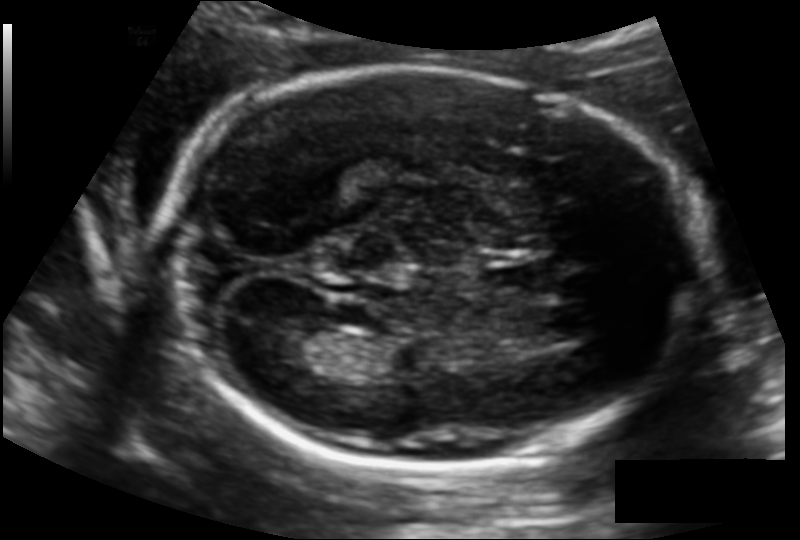
What is the fetal head circumference? Image width is 103.6 mm.

197.9 mm